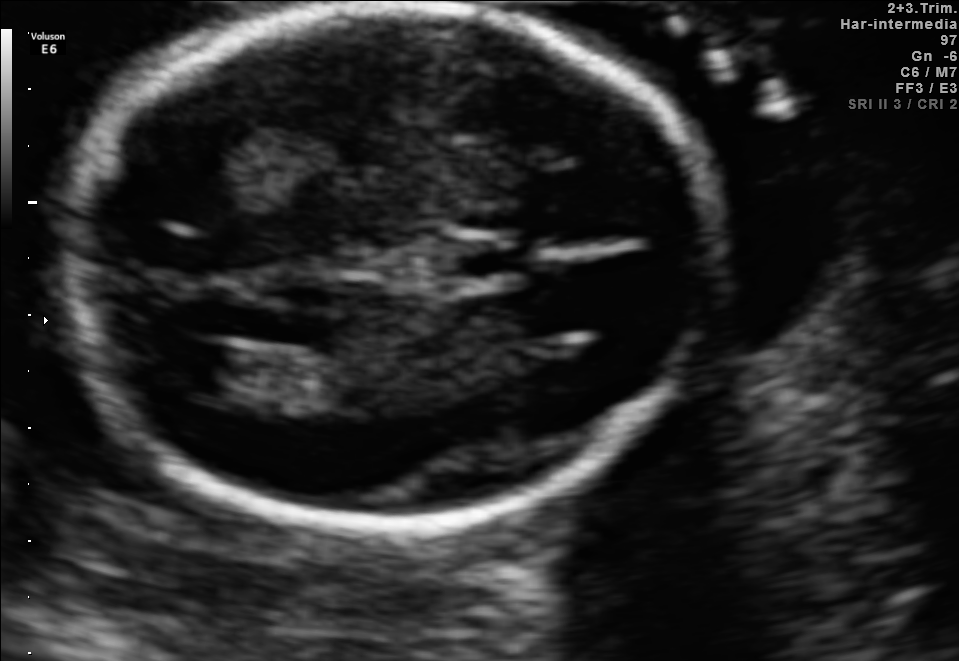
Fetal brain, trans-ventricular plane. Where is the lateral ventricle?

Lateral ventricle bounding box: [154,331,243,401]